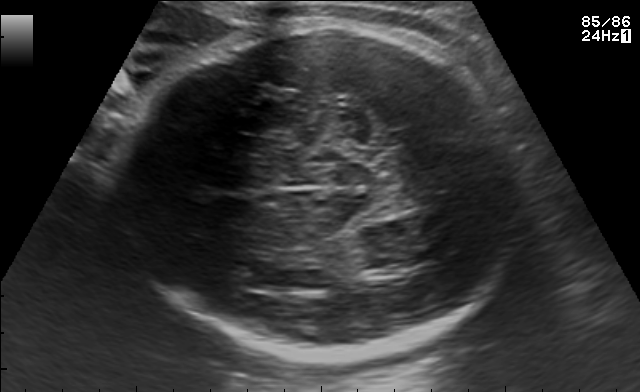
Fetal brain, trans-thalamic plane. Give [x1,y1,x2,y2] bounding boxes for each visible structure among: fetal head, CSP, LV.

Head: [114,26,529,358]